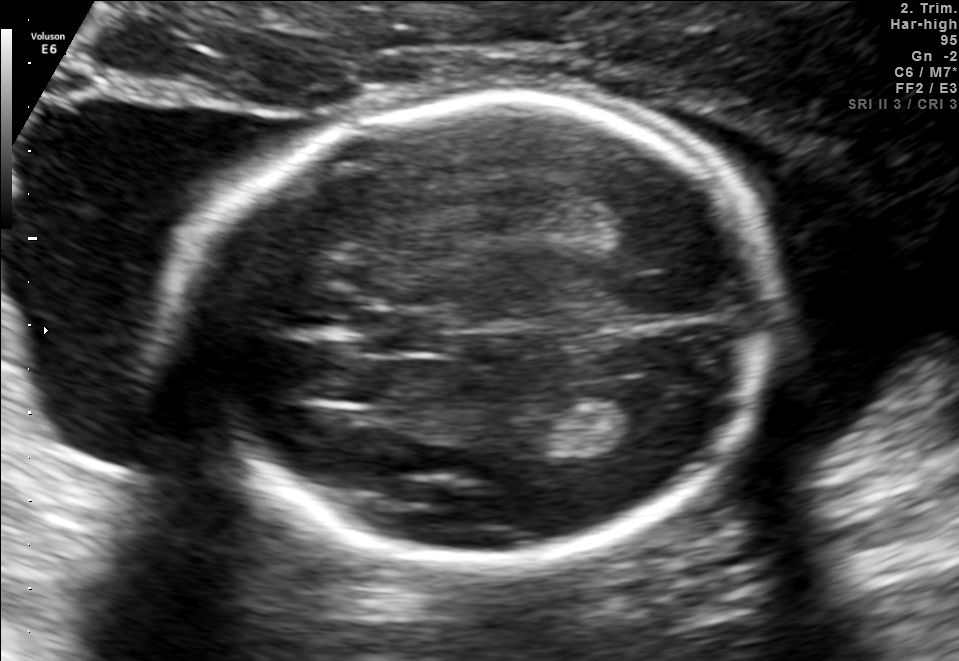
Fetal brain, trans-thalamic plane. Locate the fetal head and, if visible, the cavum septum pellucidum (CSP) and lateral ventricle (LV). Give bounding boxes as [x1,y1,x2,y2].

Head: [186,97,777,554]
CSP: [360,313,443,352]
Lateral ventricle: [574,372,673,456]